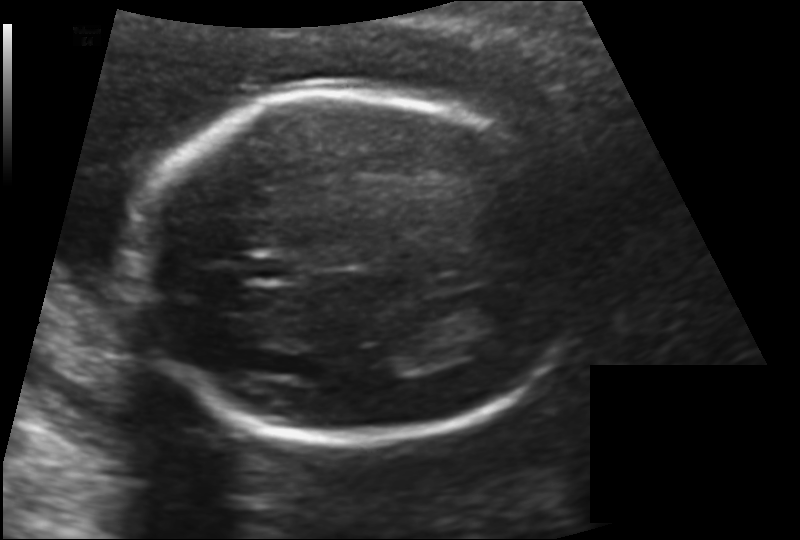
Fetal head ultrasound. Image width: 113.8 mm. Locate the fetal head and, if visible, the cavum septum pellucidum (CSP) and lateral ventricle (LV). Give bounding boxes as [x1,y1,x2,y2].

Head: [133,92,588,440]
CSP: [244,254,294,282]